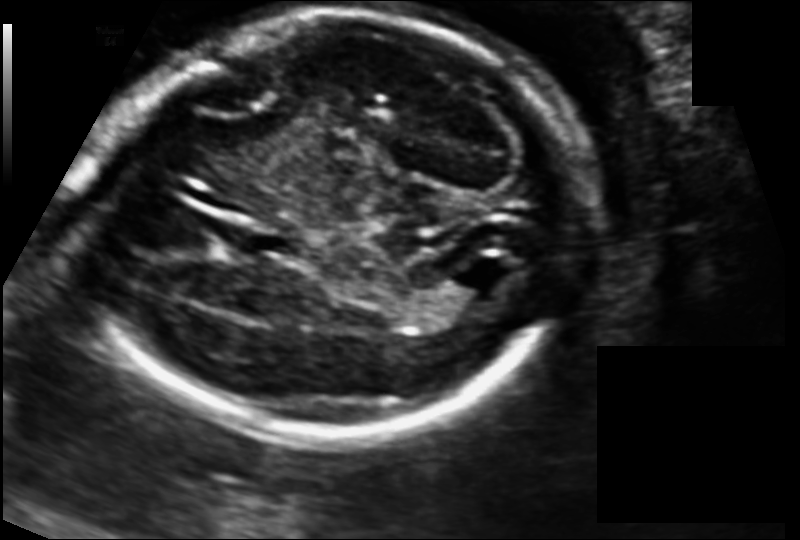
In this fetal head ultrasound, give bounding boxes for the head outline, cavum septum pellucidum (CSP), and lateral ventricle (LV), where visible. Image width: 100.4 mm.

Head: [98,11,582,440]
Lateral ventricle: [445,236,525,314]